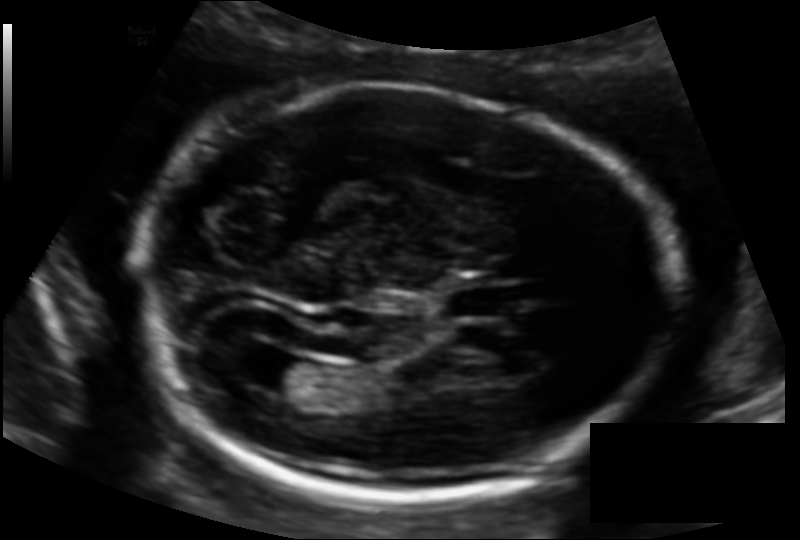
Estimate the fetal head circumference from this 2D ultrasound. Image width: 103.6 mm.

Head circumference: 197.7 mm.